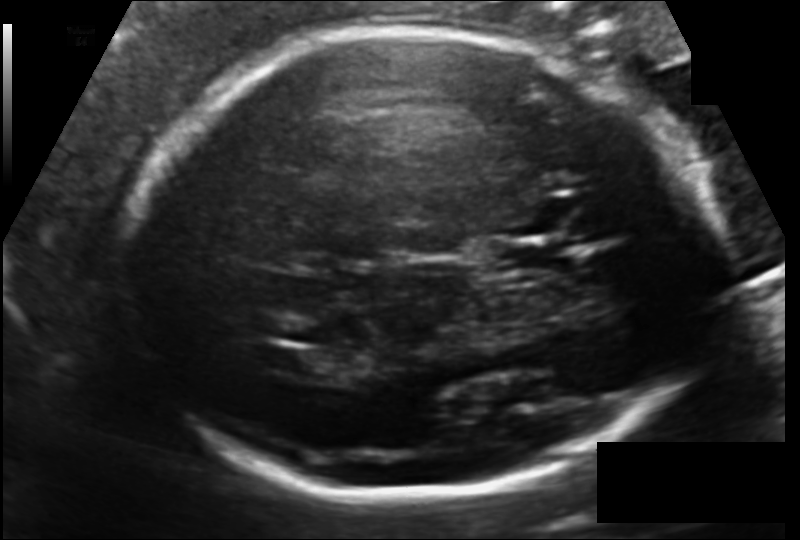
Measure the fetal head circumference shown in this ultrasound image. Image width: 106.4 mm.

Head circumference: 224.8 mm.